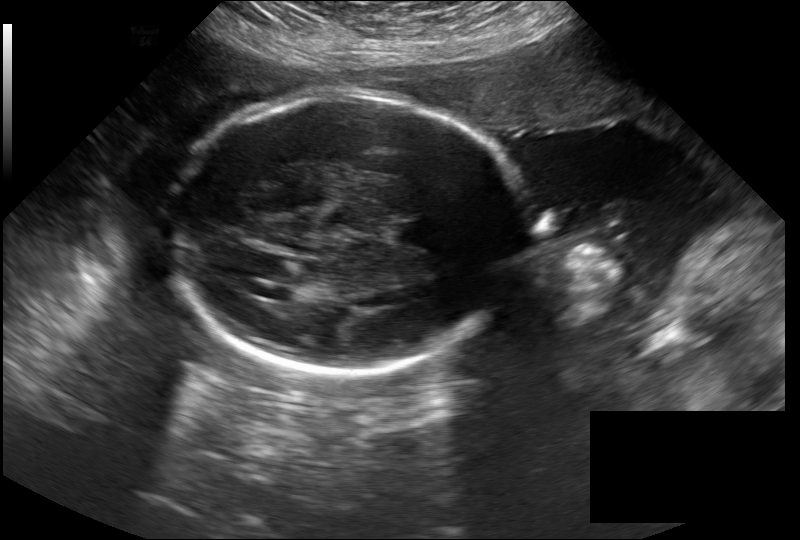
Fetal head ultrasound. Image width: 223.0 mm. Locate the fetal head.

Head: [167,92,523,374]